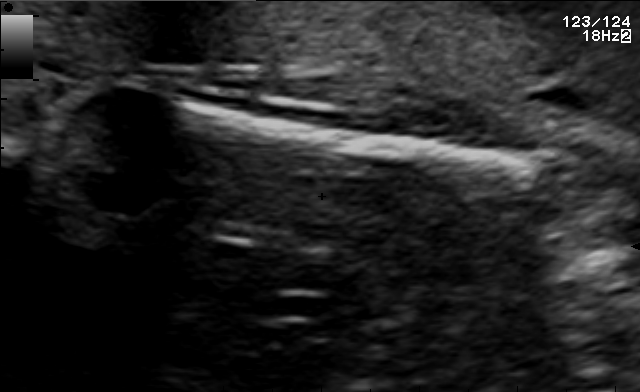
Identify the standard plane in this ultrasound image: fetal abdomen, fetal brain, fetal femur, fetal thorax, maternal cervix, or other. If it's fetal brain and one of the three standard brain planes (trans-thalamic, trans-cerebellum, trans-ventricular), name which.

Other